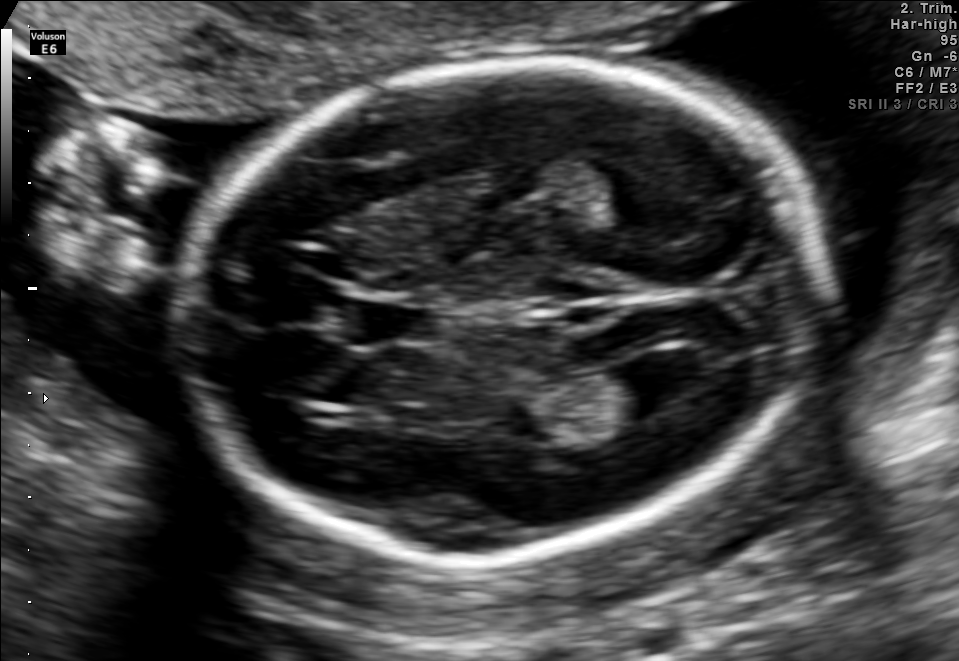
In this fetal brain, trans-ventricular plane, give the bounding box of the cavum septum pellucidum.

[346,302,441,344]